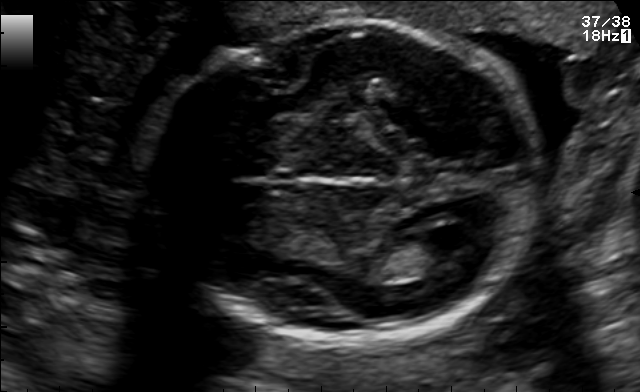
Fetal brain, trans-ventricular plane. Where is the cavum septum pellucidum?

CSP bounding box: [273,174,297,190]